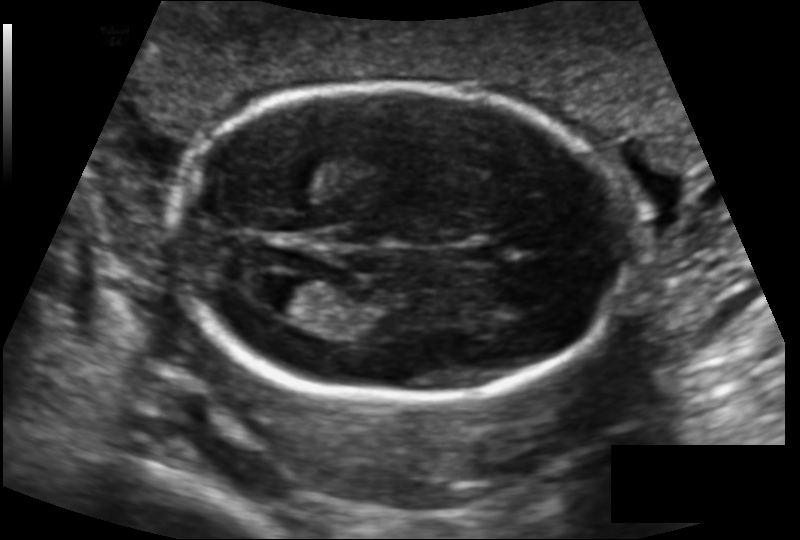
Estimate the fetal head circumference from this 2D ultrasound. Image width: 104.8 mm.

Head circumference: 165.4 mm.